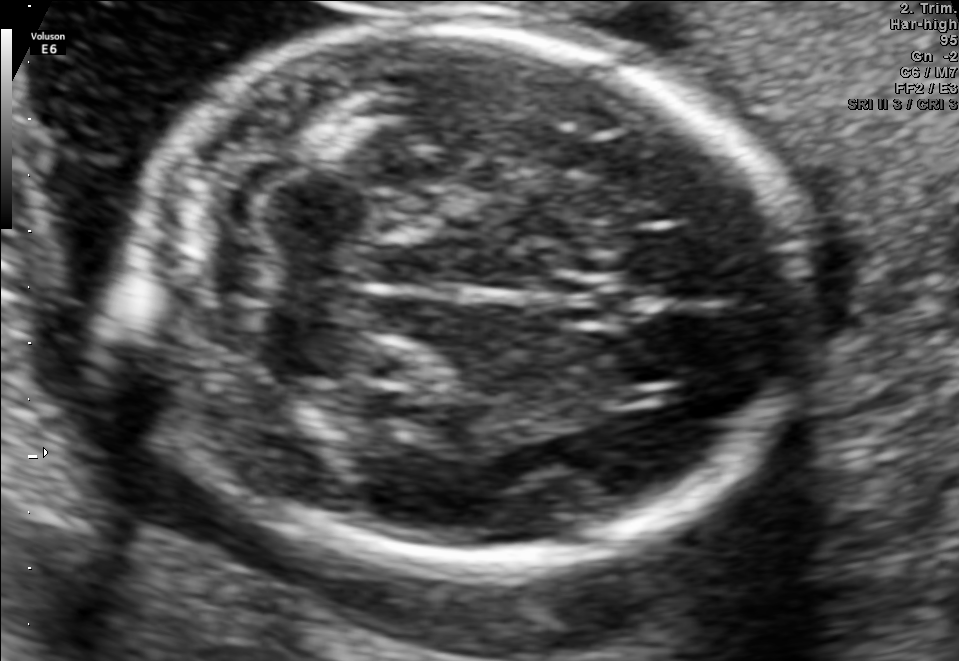
Fetal brain, trans-cerebellum plane. Locate the fetal head.

Head: [132,26,801,567]